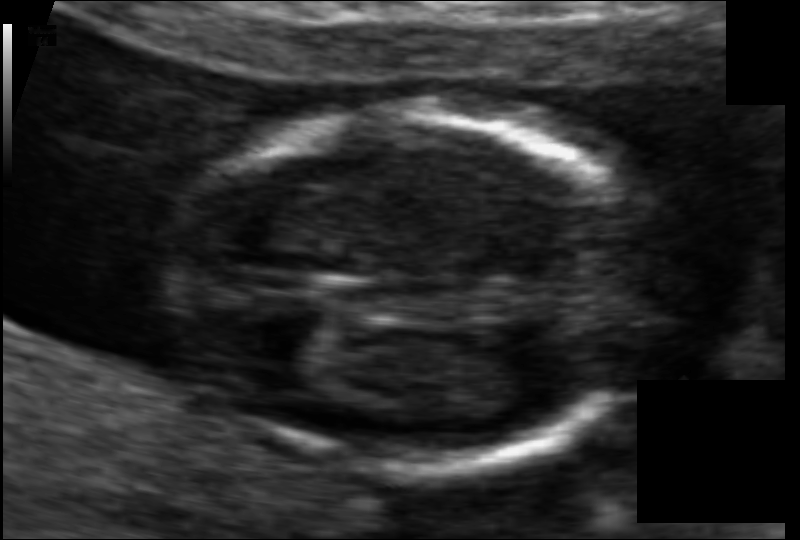
Estimate the fetal head circumference from this 2D ultrasound. Image width: 51.8 mm.

Head circumference: 88.5 mm.